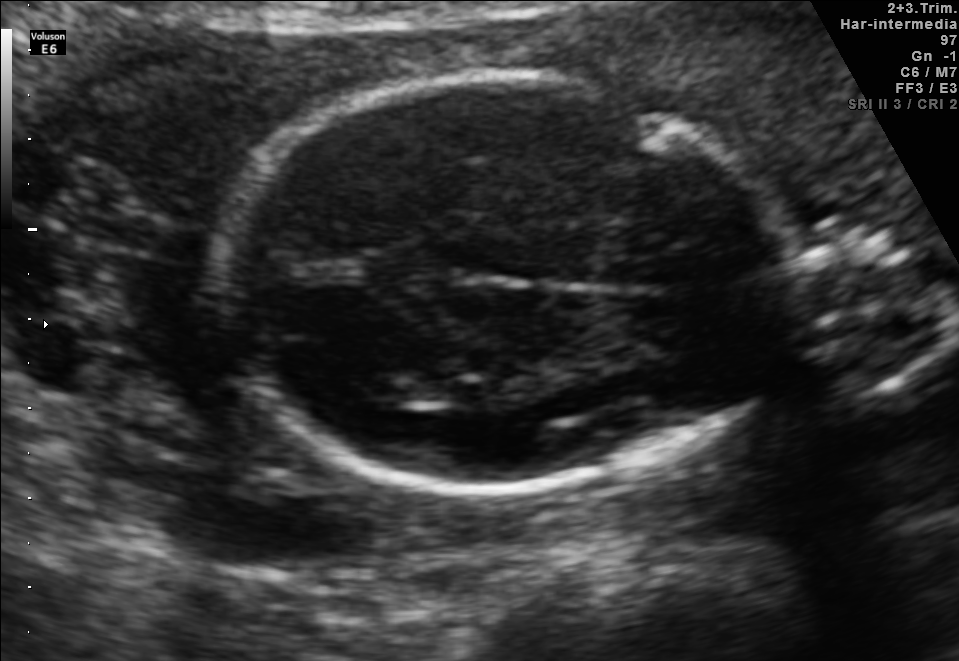
Fetal brain, trans-thalamic plane. Where is the fetal head?

Head bounding box: [217,74,788,491]